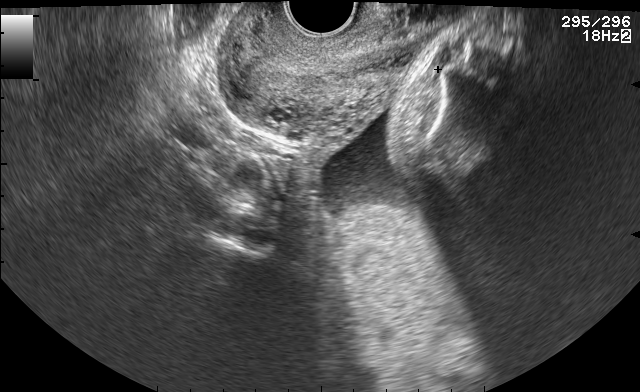
This is a 2D ultrasound frame. Does it show fetal abdomen, fetal brain, fetal femur, fetal thorax, maternal cervix, or other? If it's fetal brain and one of the three standard brain planes (trans-thalamic, trans-cerebellum, trans-ventricular), name which.

Maternal cervix